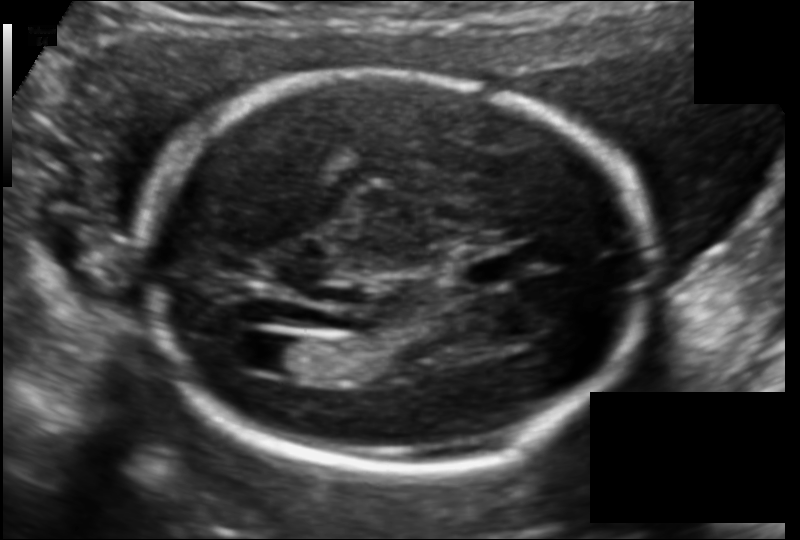
Fetal head ultrasound. Image width: 97.5 mm. Locate the fetal head.

Head: [143,73,652,472]